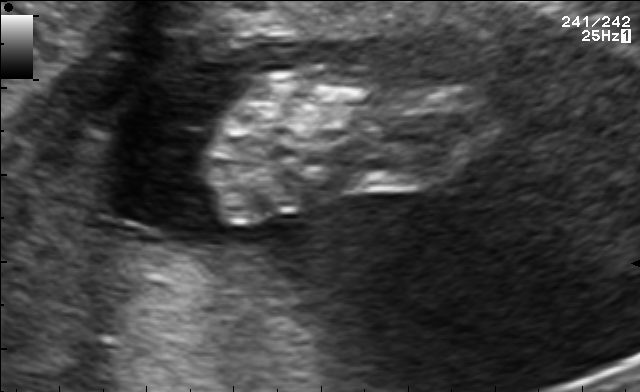
Classify this ultrasound image as one of these — fetal abdomen, fetal brain, fetal femur, fetal thorax, maternal cervix, or other. If it's fetal brain and one of the three standard brain planes (trans-thalamic, trans-cerebellum, trans-ventricular), name which.

Other